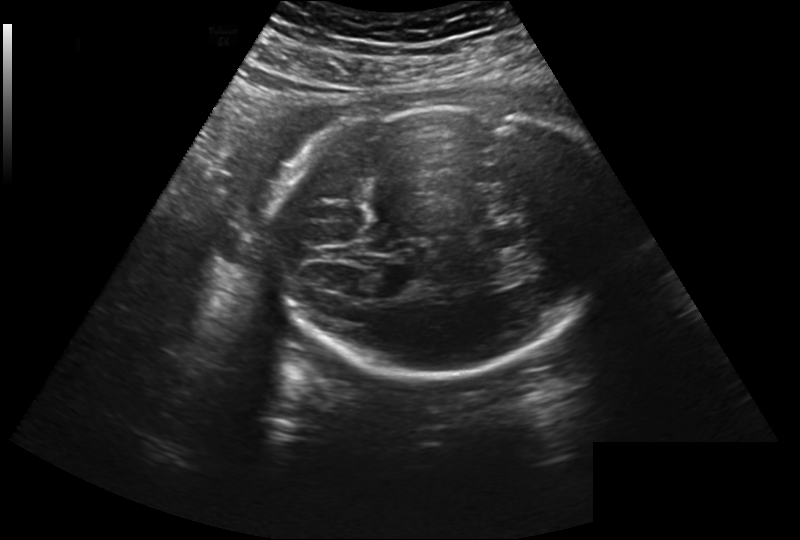
In this fetal head ultrasound, give the bounding box of the fetal head. Image width: 208.3 mm.

[268,105,622,377]